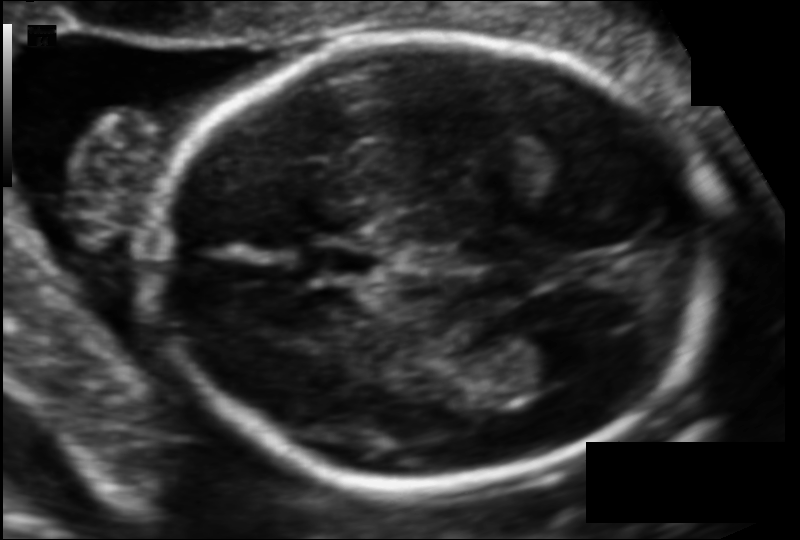
In this fetal head ultrasound, give the bounding box of the lateral ventricle. Image width: 81.4 mm.

[506,309,613,395]